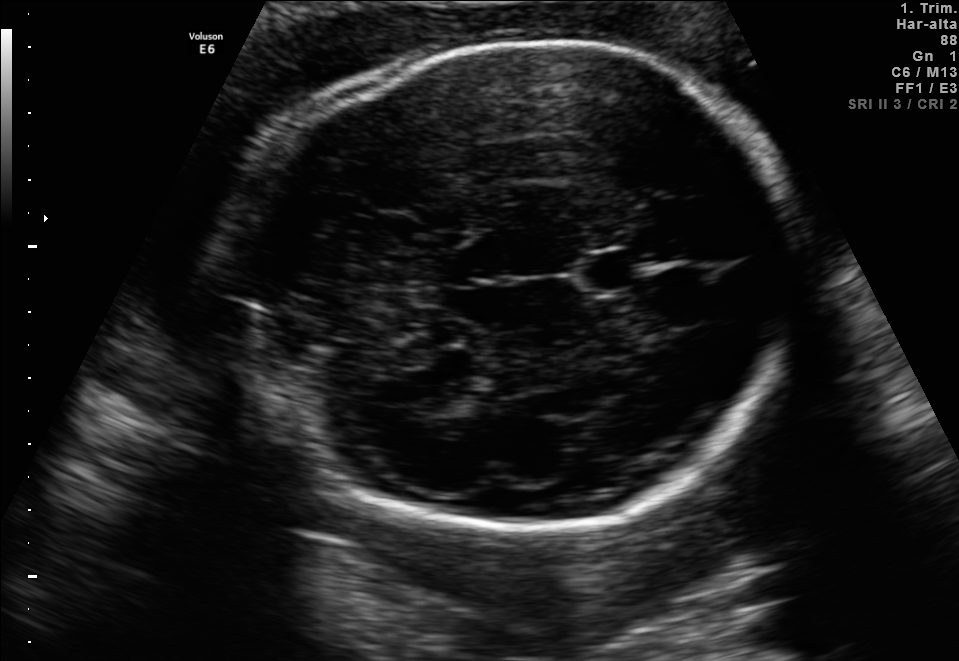
Fetal brain, trans-thalamic plane. Where is the cavum septum pellucidum?

CSP bounding box: [582,248,640,293]